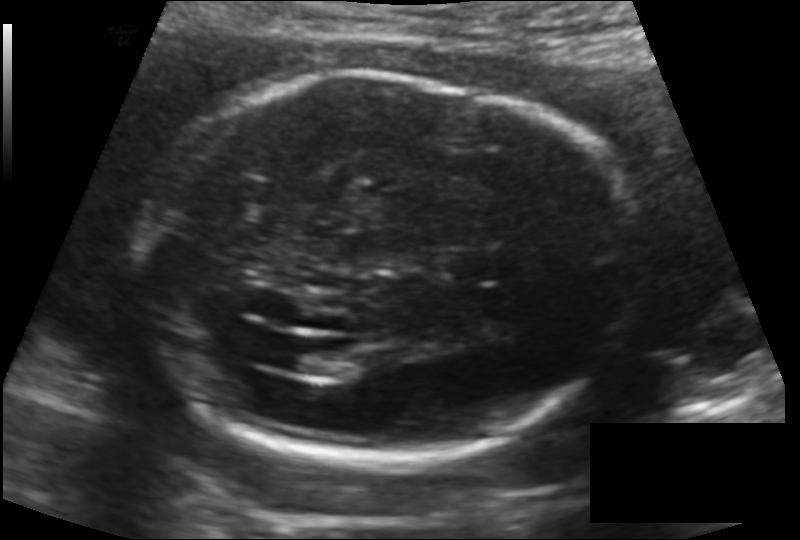
Fetal head ultrasound. Image width: 117.5 mm. Give [x1,y1,x2,y2] bounding boxes for each visible structure among: fetal head, CSP, LV.

Head: [143,76,627,462]
CSP: [441,248,503,282]
Lateral ventricle: [288,340,351,378]